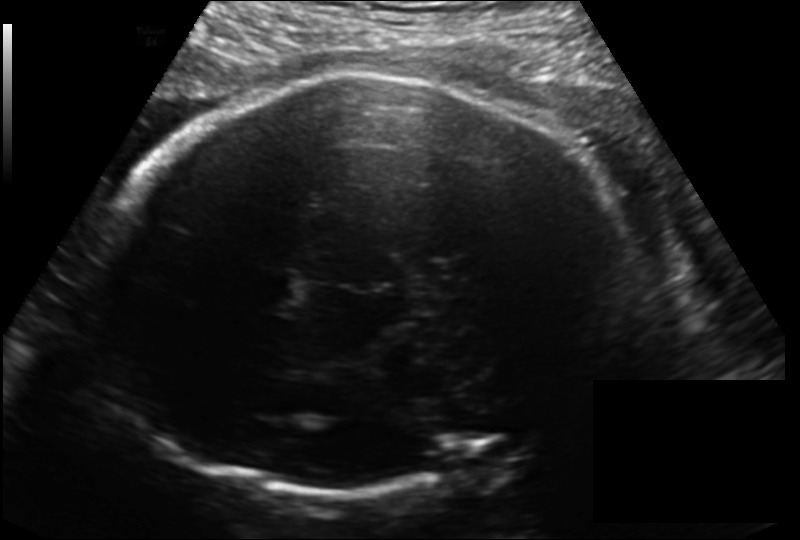
What is the fetal head circumference? Image width is 158.6 mm.

300.4 mm